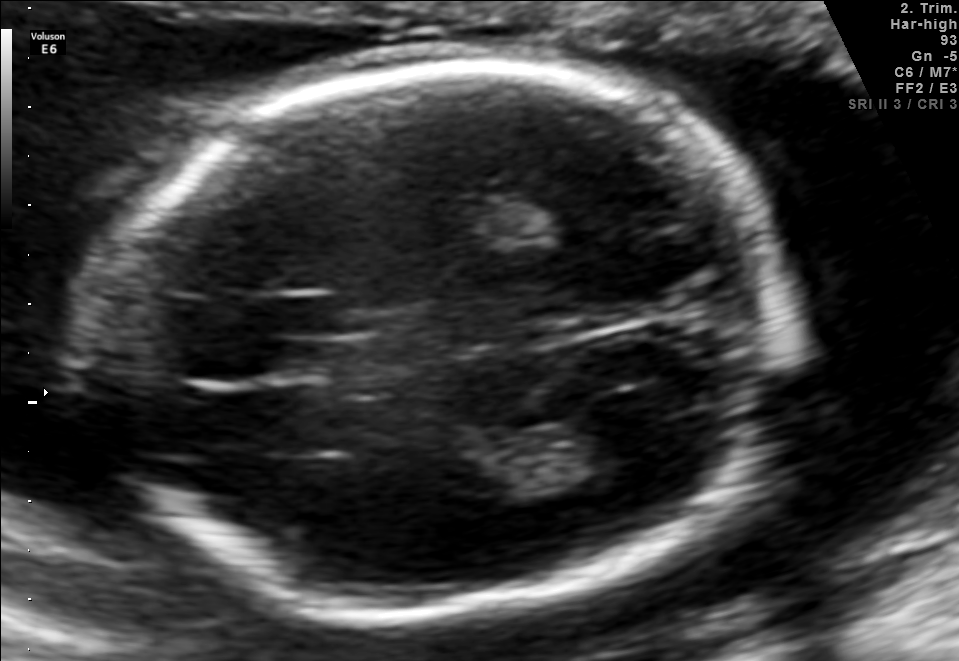
Fetal brain, trans-thalamic plane. Where is the cavum septum pellucidum?

CSP bounding box: [191,338,277,378]